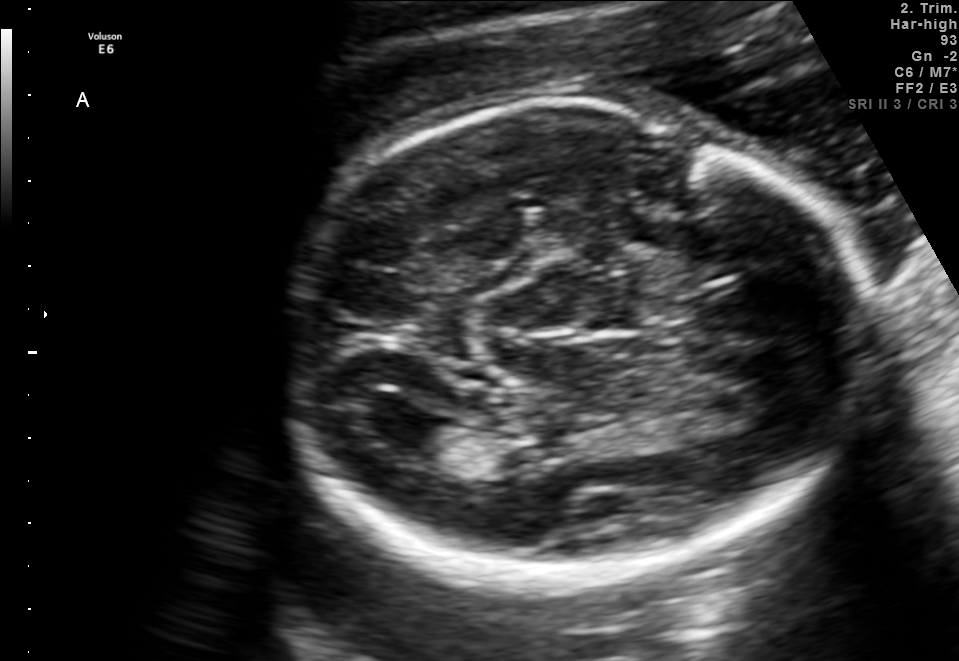
Which standard ultrasound plane is shown: fetal abdomen, fetal brain, fetal femur, fetal thorax, maternal cervix, or other? If it's fetal brain and one of the three standard brain planes (trans-thalamic, trans-cerebellum, trans-ventricular), name which.

Fetal brain (trans-ventricular plane)